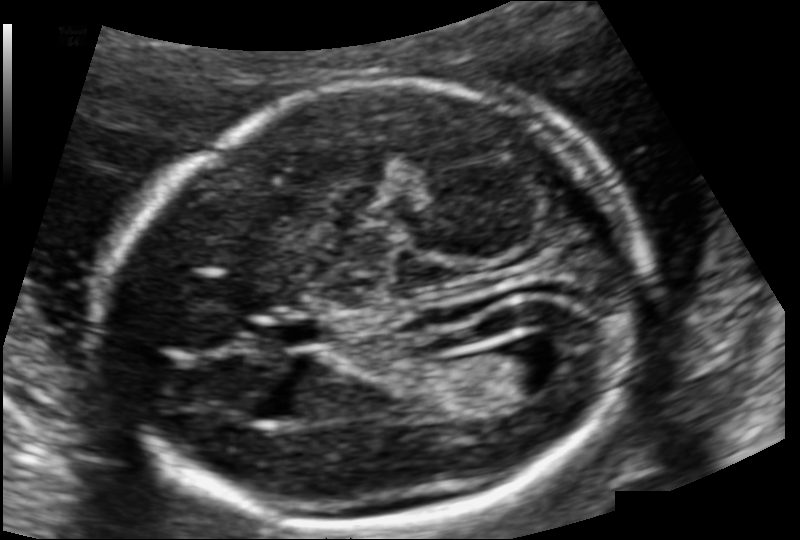
In this fetal head ultrasound, give bounding boxes for the head outline, cavum septum pellucidum (CSP), and lateral ventricle (LV), where visible. Image width: 89.0 mm.

Head: [111,83,641,530]
CSP: [273,316,330,349]
Lateral ventricle: [469,327,574,411]